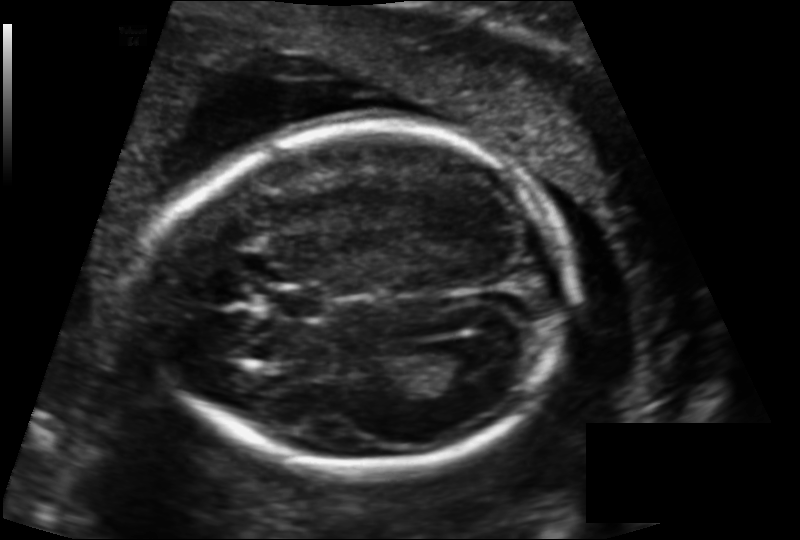
Fetal head ultrasound. Image width: 109.5 mm. Where is the lateral ventricle?

Lateral ventricle bounding box: [424,336,500,396]